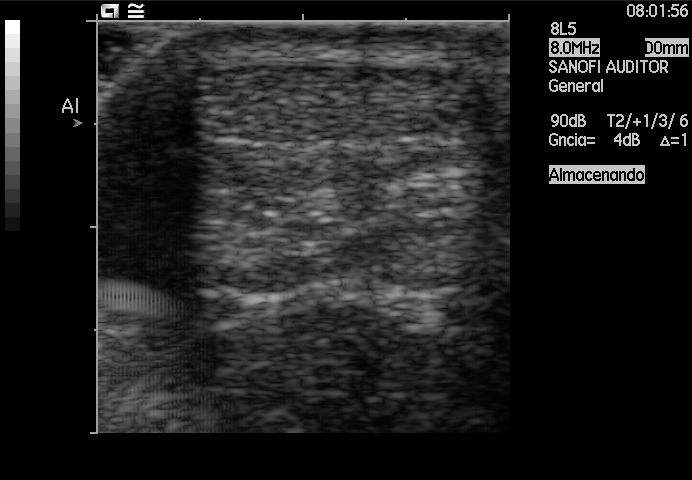
This is a 2D ultrasound frame. Does it show fetal abdomen, fetal brain, fetal femur, fetal thorax, maternal cervix, or other? If it's fetal brain and one of the three standard brain planes (trans-thalamic, trans-cerebellum, trans-ventricular), name which.

Other